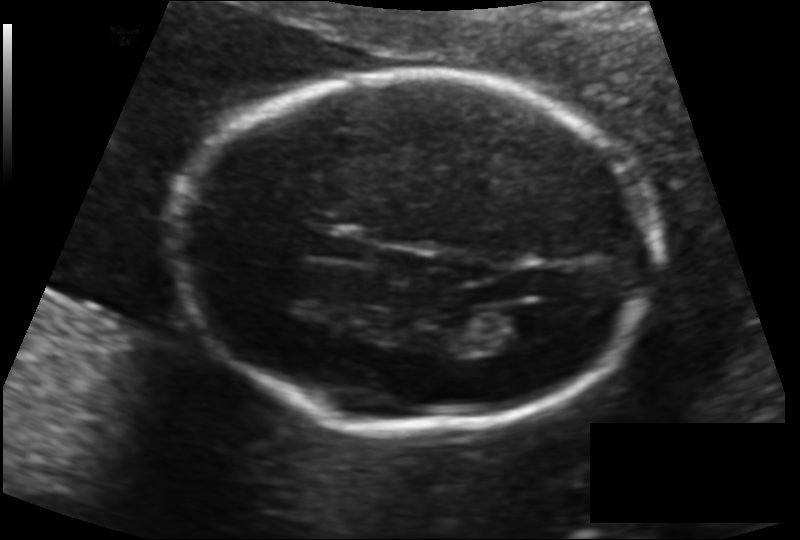
Fetal head ultrasound. Image width: 107.4 mm. Locate the fetal head.

Head: [182,71,658,428]